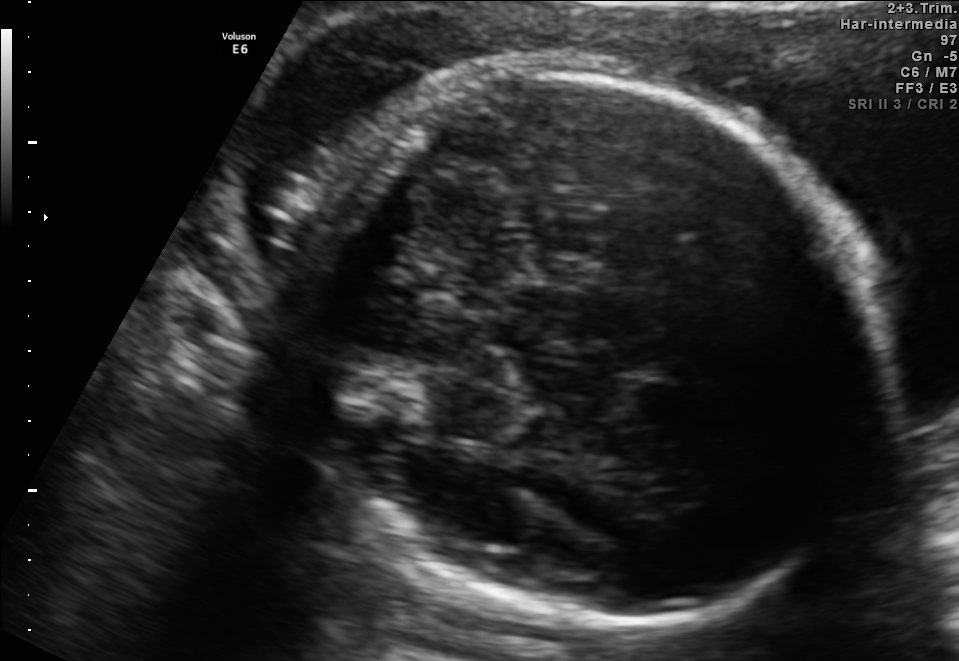
Fetal brain, trans-thalamic plane. Locate the fetal head and, if visible, the cavum septum pellucidum (CSP) and lateral ventricle (LV). Give bounding boxes as [x1,y1,x2,y2].

Head: [293,62,882,627]